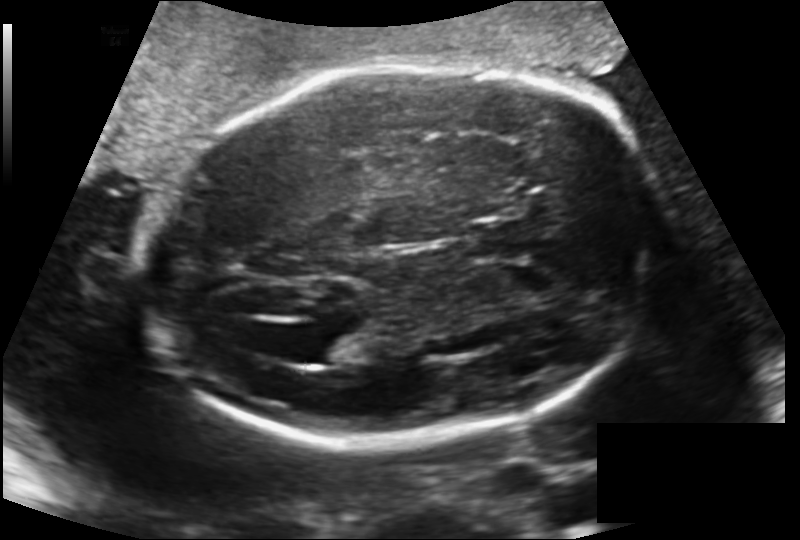
From this fetal ultrasound, estimate the head circumference (image width 136.0 mm).

Head circumference: 246.6 mm.